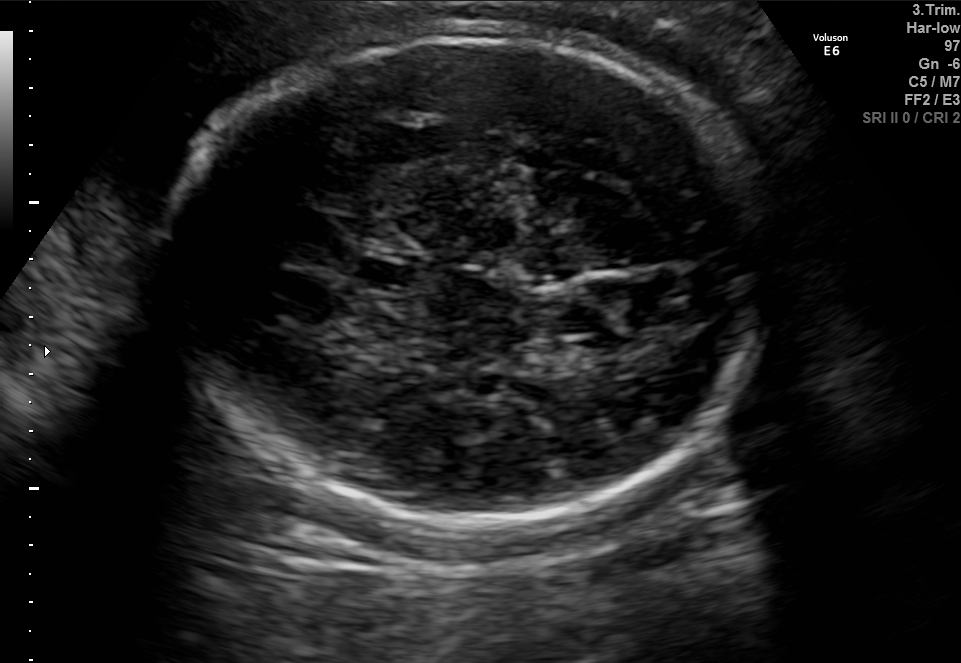
Fetal brain, trans-thalamic plane. Where is the cavum septum pellucidum?

CSP bounding box: [353,257,415,288]